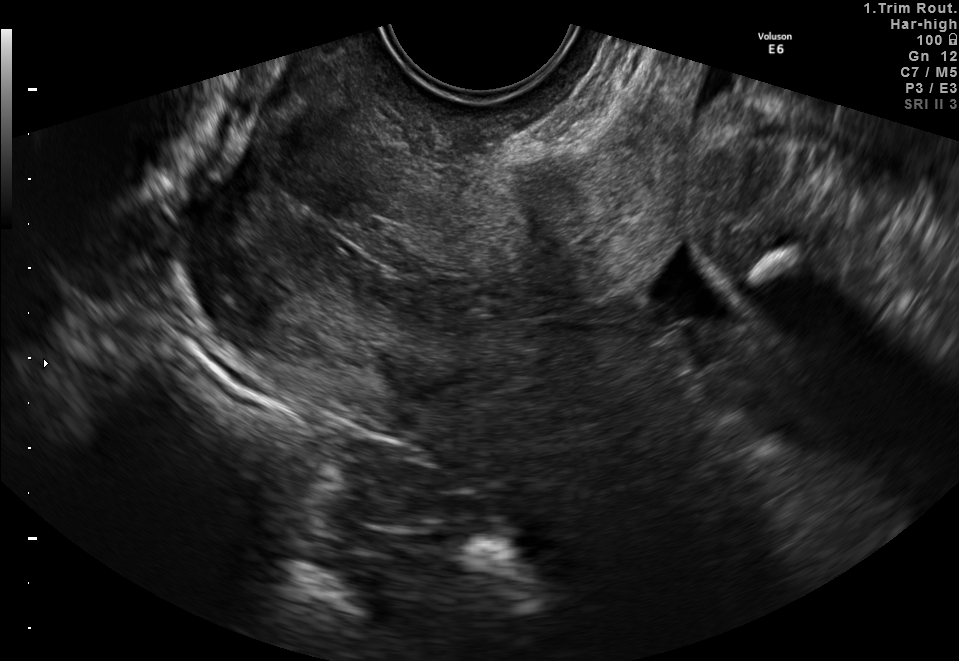
Identify the standard plane in this ultrasound image: fetal abdomen, fetal brain, fetal femur, fetal thorax, maternal cervix, or other. If it's fetal brain and one of the three standard brain planes (trans-thalamic, trans-cerebellum, trans-ventricular), name which.

Maternal cervix